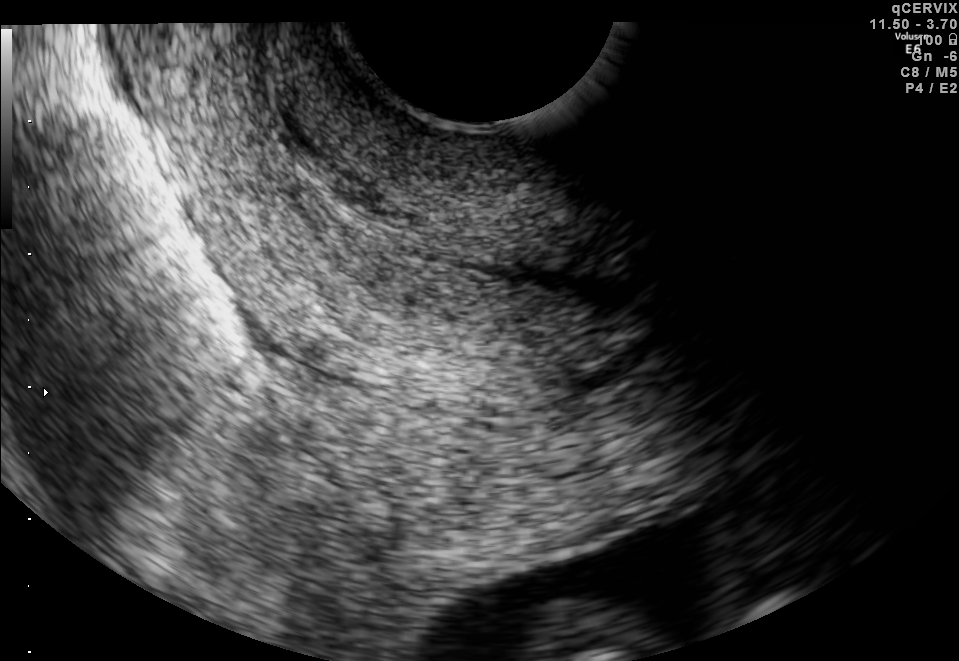
Which standard ultrasound plane is shown: fetal abdomen, fetal brain, fetal femur, fetal thorax, maternal cervix, or other? If it's fetal brain and one of the three standard brain planes (trans-thalamic, trans-cerebellum, trans-ventricular), name which.

Maternal cervix